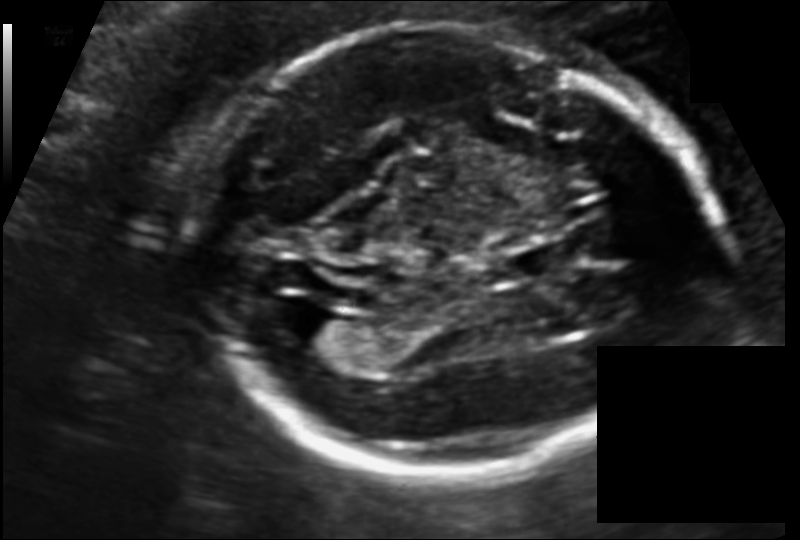
Fetal head ultrasound. Image width: 94.5 mm. Locate the fetal head and, if visible, the cavum septum pellucidum (CSP) and lateral ventricle (LV). Give bounding boxes as [x1,y1,x2,y2].

Head: [192,20,705,475]
CSP: [507,238,576,285]
Lateral ventricle: [284,302,357,362]